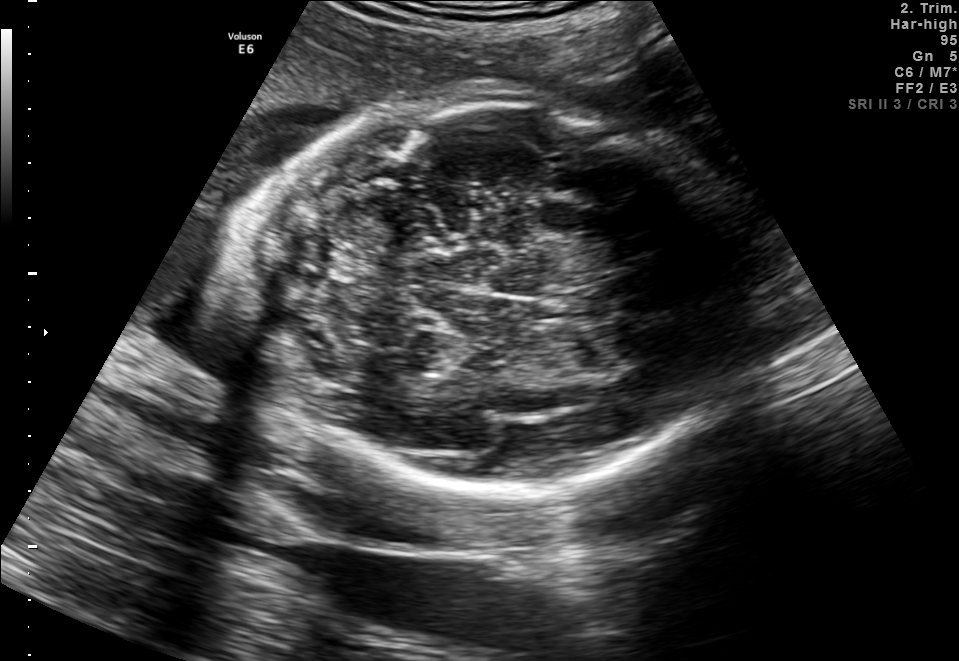
In this fetal brain, trans-thalamic plane, give the bounding box of the fetal head.

[225,93,758,494]